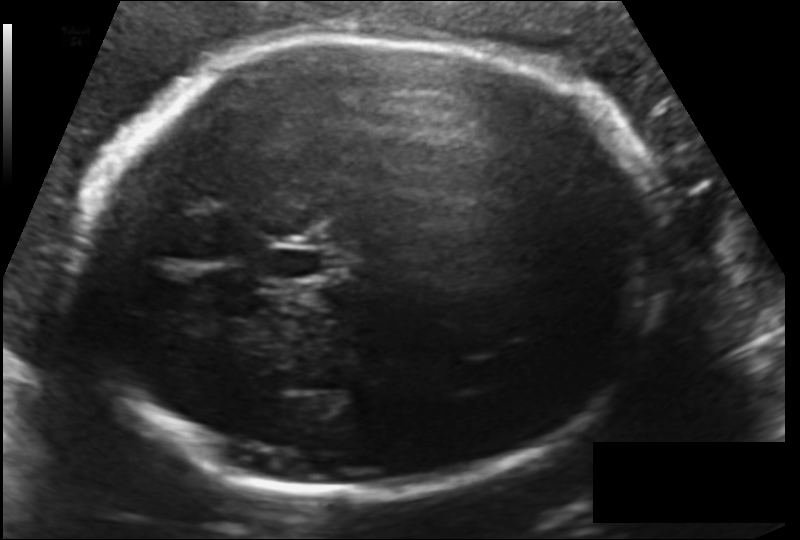
In this fetal head ultrasound, give the bounding box of the cavum septum pellucidum. Image width: 122.1 mm.

[265,244,330,282]